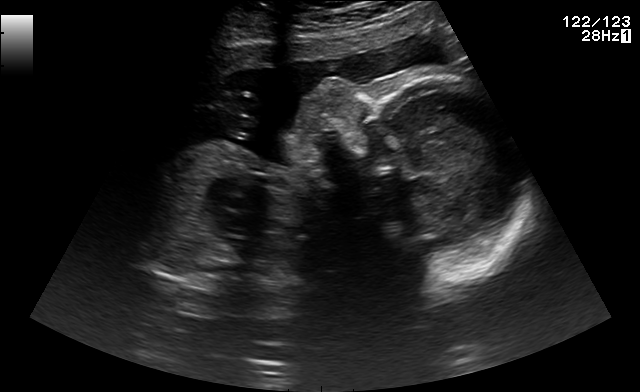
Classify this ultrasound image as one of these — fetal abdomen, fetal brain, fetal femur, fetal thorax, maternal cervix, or other. If it's fetal brain and one of the three standard brain planes (trans-thalamic, trans-cerebellum, trans-ventricular), name which.

Other